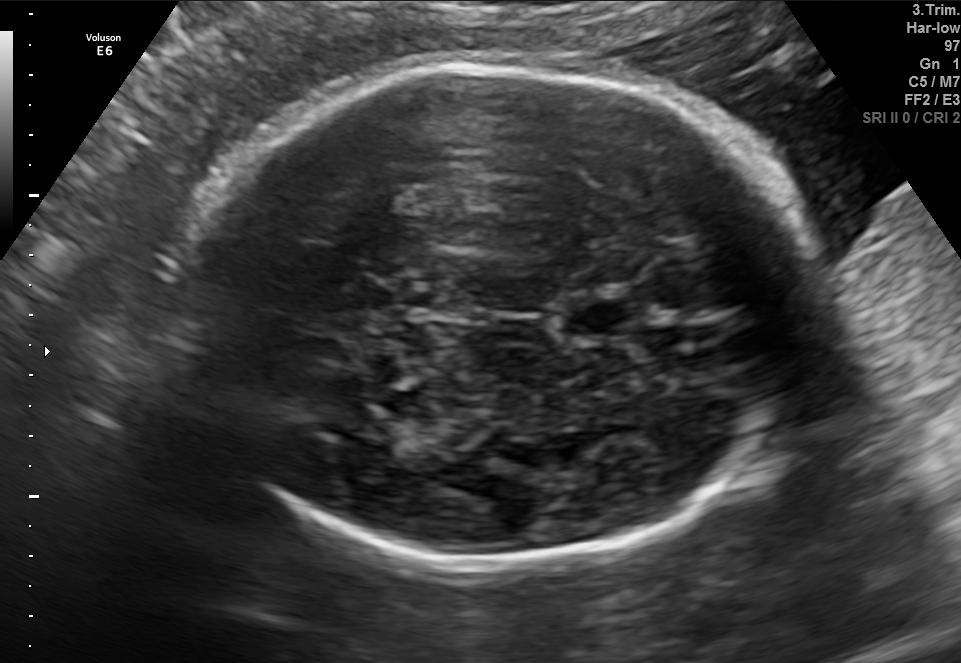
This is a 2D ultrasound frame. Does it show fetal abdomen, fetal brain, fetal femur, fetal thorax, maternal cervix, or other? If it's fetal brain and one of the three standard brain planes (trans-thalamic, trans-cerebellum, trans-ventricular), name which.

Fetal brain (trans-thalamic plane)